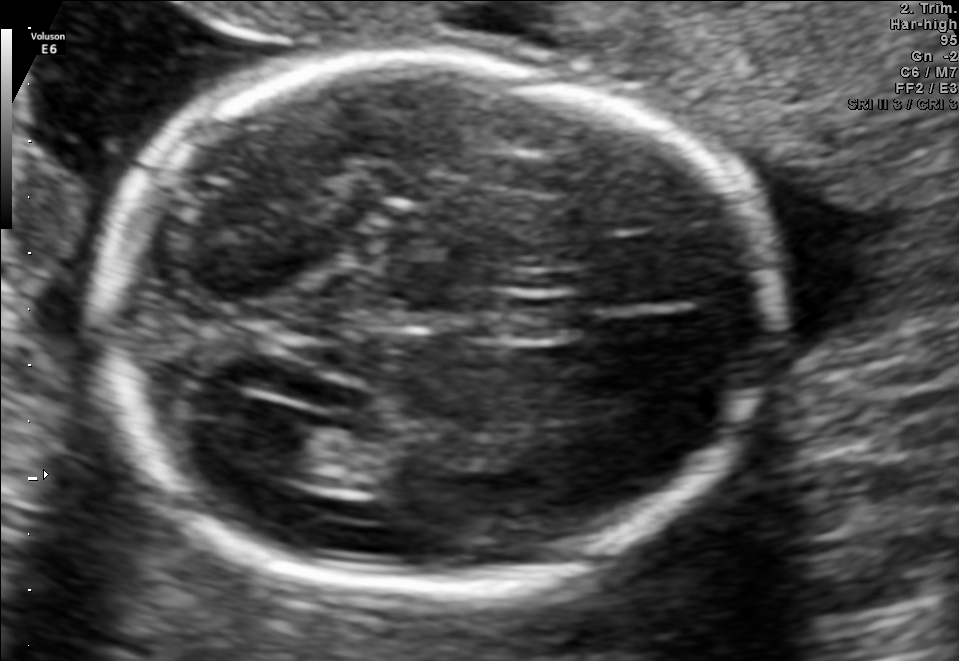
Fetal brain, trans-ventricular plane. Locate the cavum septum pellucidum.

CSP: [466,296,593,341]